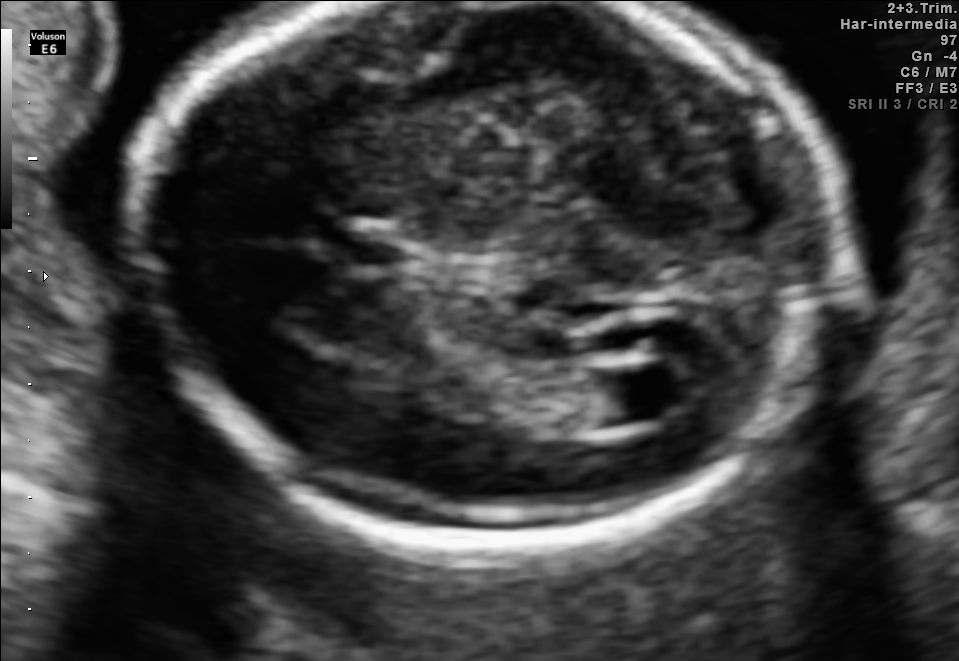
Fetal brain, trans-ventricular plane. Locate the lateral ventricle.

Lateral ventricle: [582,357,689,429]